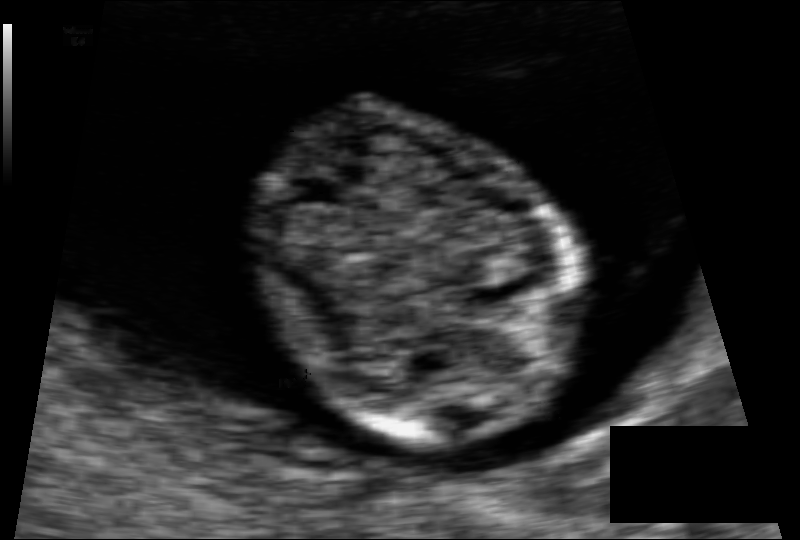
In this fetal head ultrasound, give bounding boxes for the head outline, cavum septum pellucidum (CSP), and lateral ventricle (LV), where visible. Image width: 49.5 mm.

Head: [251,99,576,438]